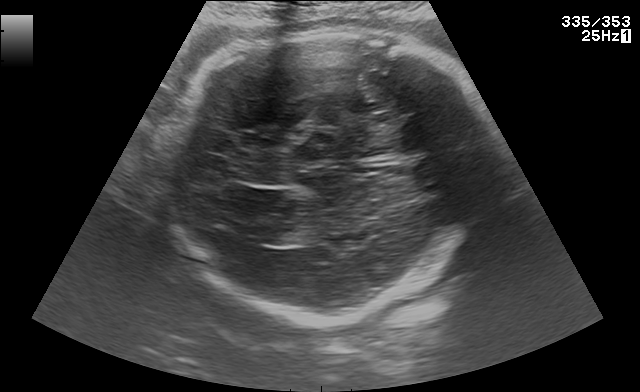
In this fetal brain, trans-thalamic plane, give the bounding box of the lateral ventricle.

[257,225,312,246]